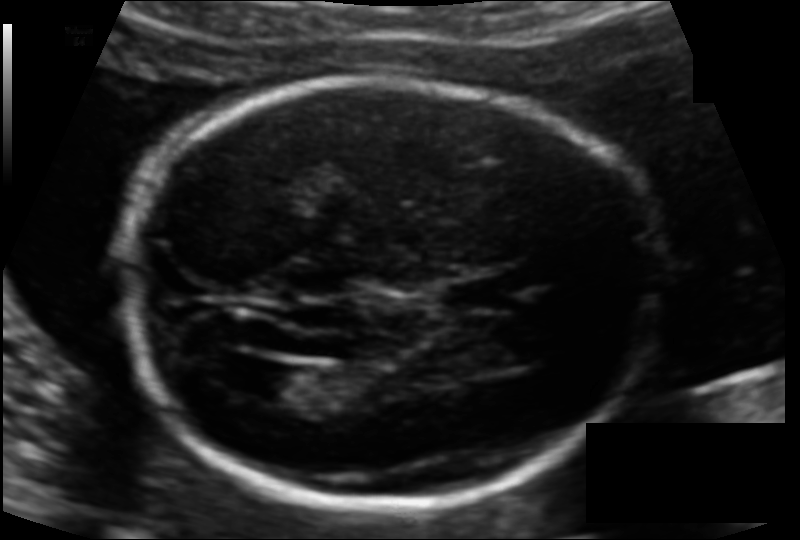
Fetal head ultrasound. Image width: 90.3 mm. Locate the cavum septum pellucidum.

CSP: [435,278,505,313]